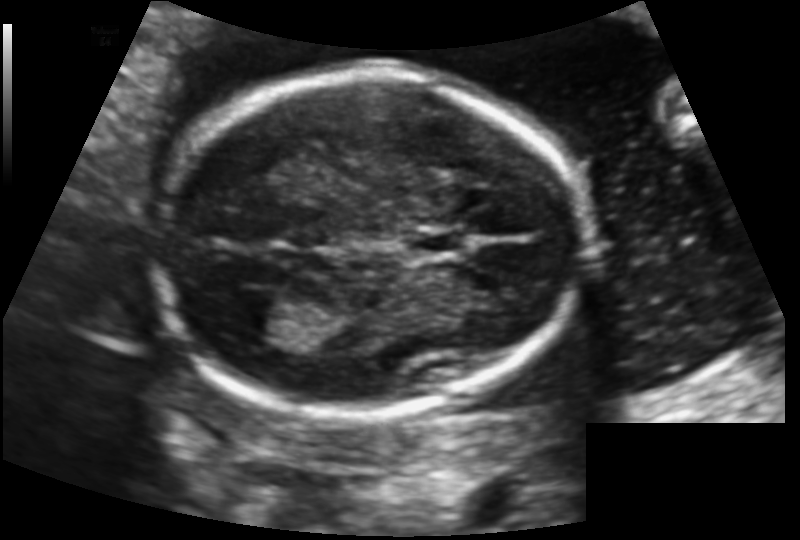
Fetal head ultrasound. Image width: 103.6 mm. Where is the cavum septum pellucidum?

CSP bounding box: [402,228,469,260]